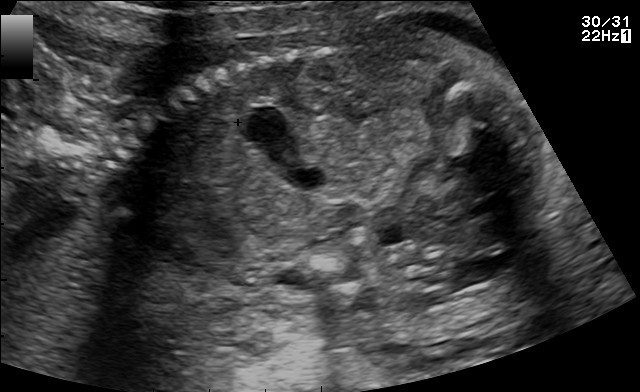
Classify this ultrasound image as one of these — fetal abdomen, fetal brain, fetal femur, fetal thorax, maternal cervix, or other. If it's fetal brain and one of the three standard brain planes (trans-thalamic, trans-cerebellum, trans-ventricular), name which.

Other